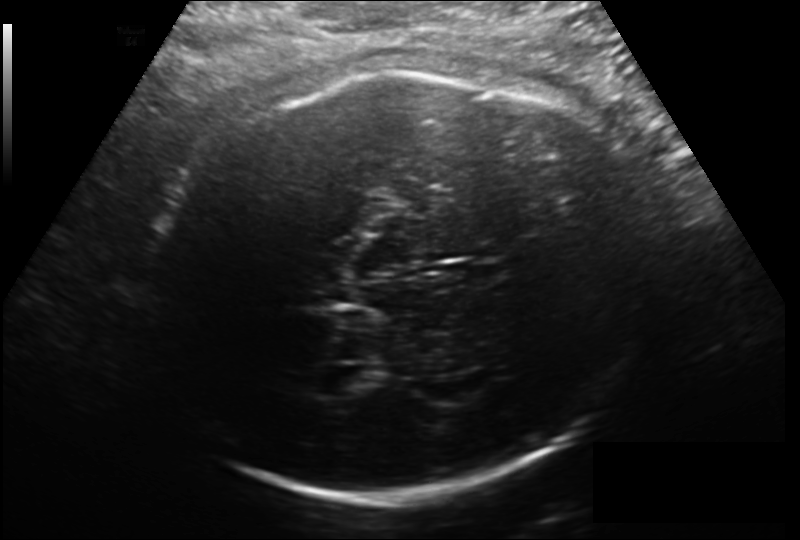
Fetal head ultrasound. Image width: 164.8 mm. Locate the fetal head.

Head: [140,73,642,505]